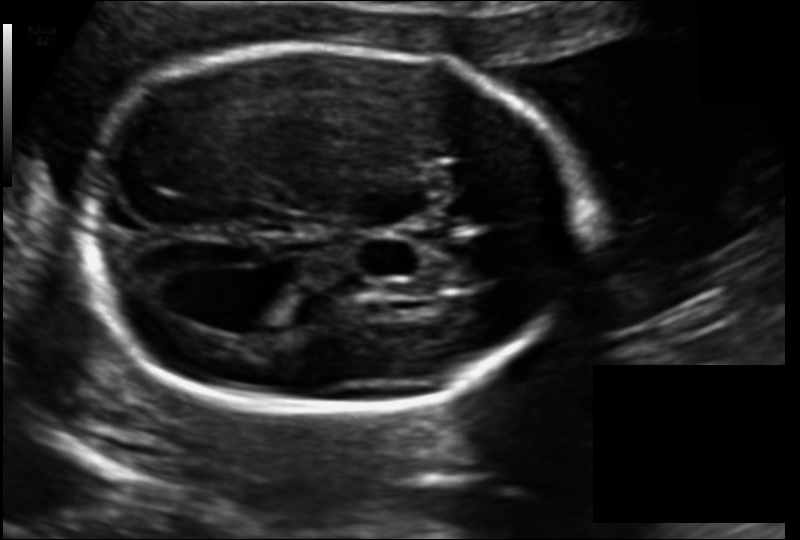
In this fetal head ultrasound, give bounding boxes for the head outline, cavum septum pellucidum (CSP), and lateral ventricle (LV), where visible. Image width: 102.4 mm.

Head: [78,47,580,409]